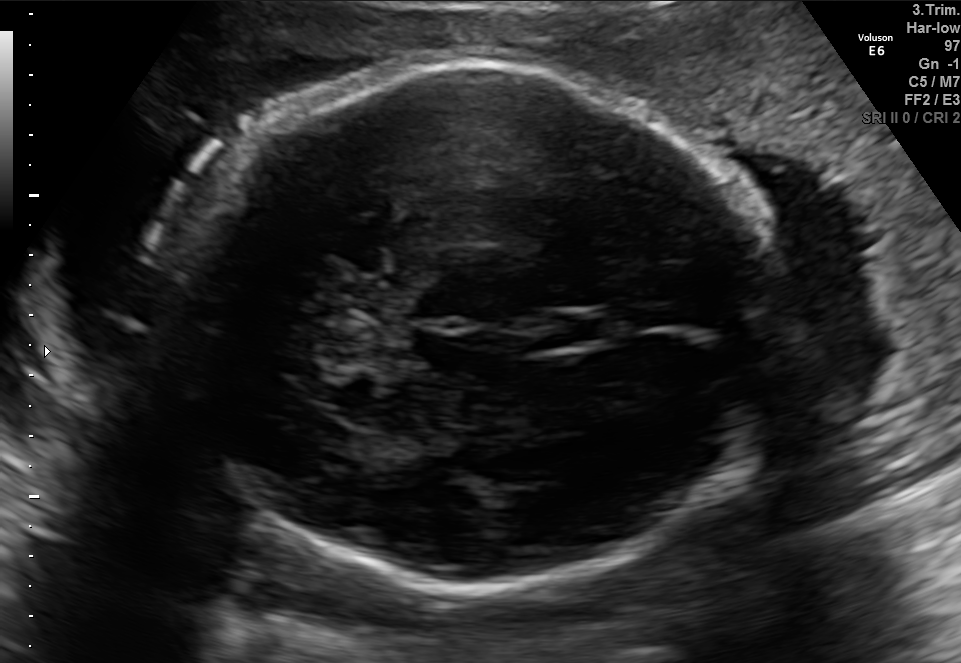
In this fetal brain, trans-thalamic plane, give the bounding box of the cavum septum pellucidum.

[556,304,623,350]